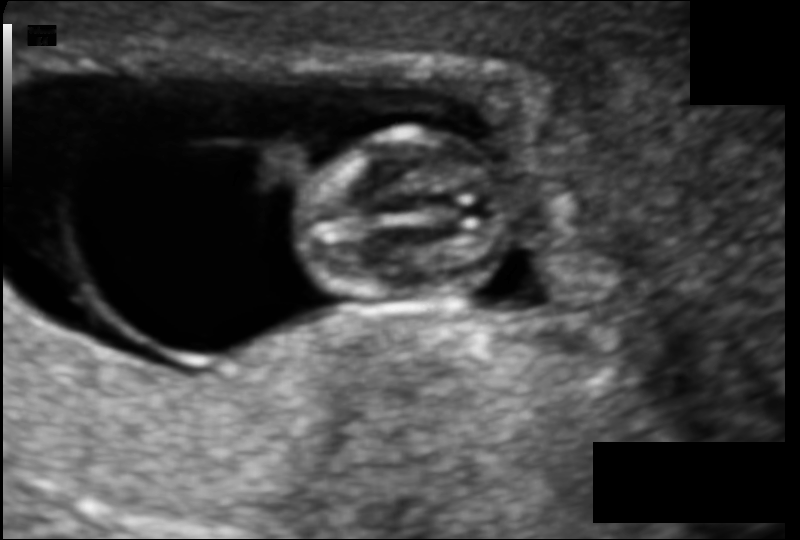
In this fetal head ultrasound, give the bounding box of the fetal head. Image width: 71.7 mm.

[289,132,512,304]